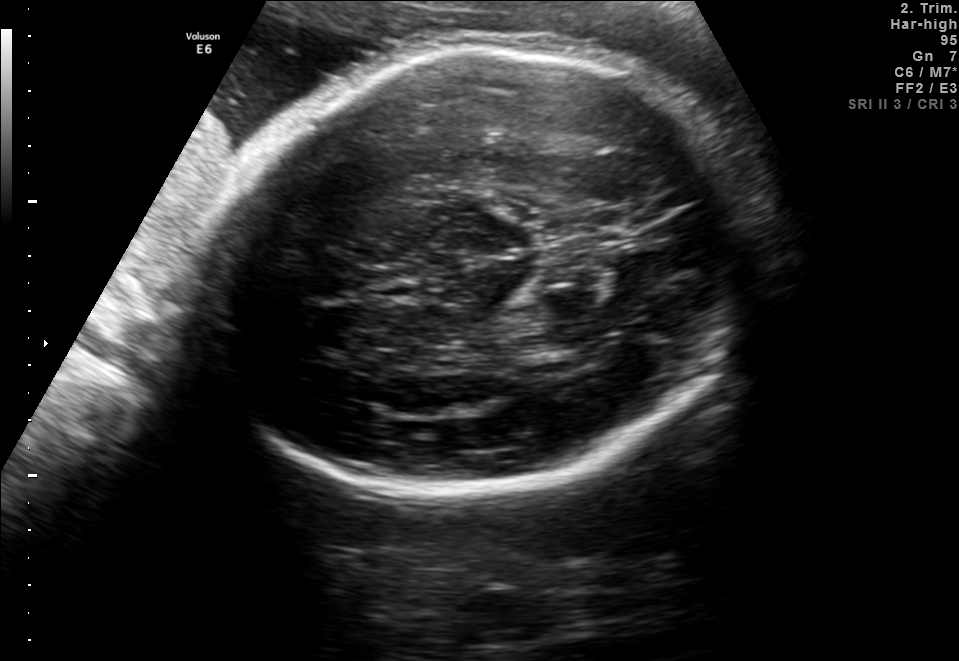
Identify the standard plane in this ultrasound image: fetal abdomen, fetal brain, fetal femur, fetal thorax, maternal cervix, or other. If it's fetal brain and one of the three standard brain planes (trans-thalamic, trans-cerebellum, trans-ventricular), name which.

Fetal brain (trans-thalamic plane)